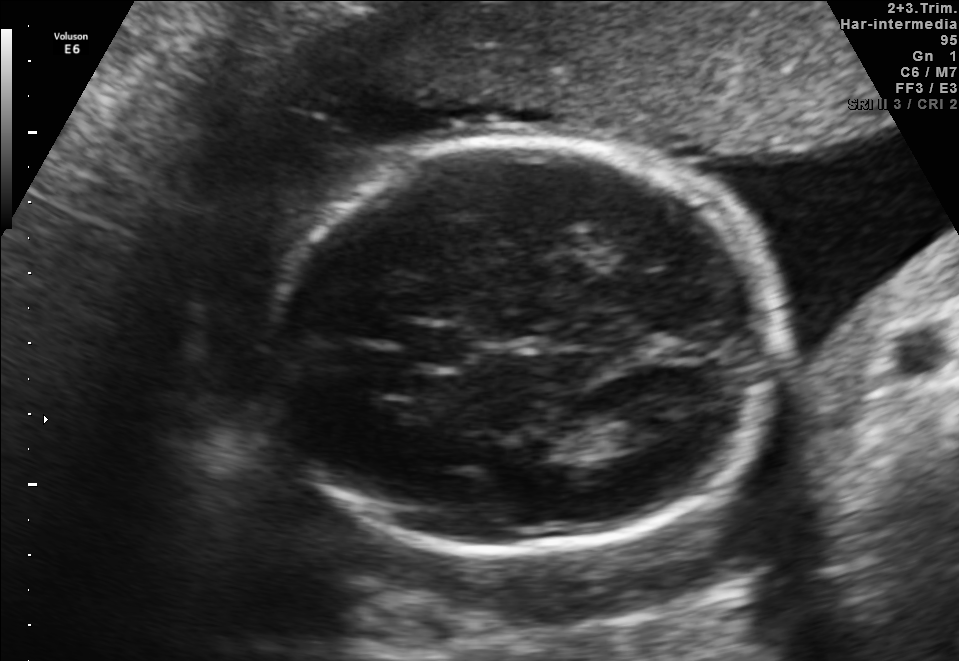
Fetal brain, trans-thalamic plane. Where is the lateral ventricle?

Lateral ventricle bounding box: [606,404,678,454]